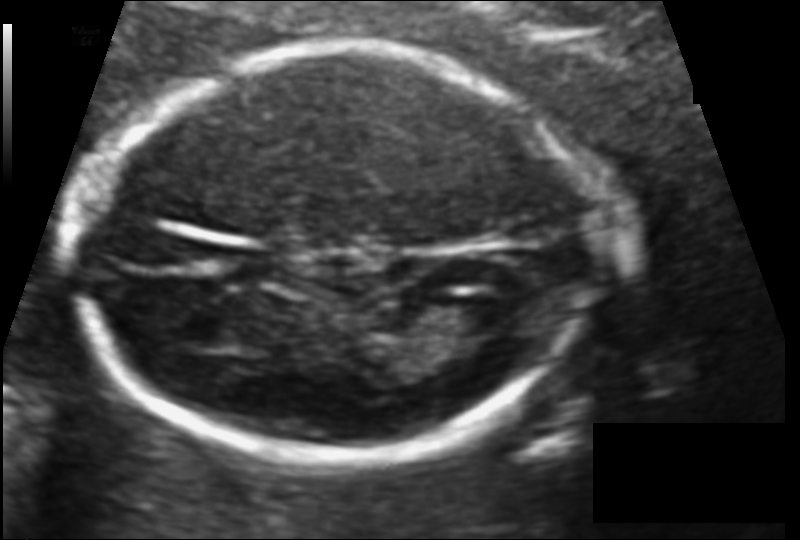
Fetal head ultrasound. Image width: 81.3 mm. Locate the fetal head and, if visible, the cavum septum pellucidum (CSP) and lateral ventricle (LV). Give bounding boxes as [x1,y1,x2,y2].

Head: [76,49,587,463]
Lateral ventricle: [436,294,507,336]